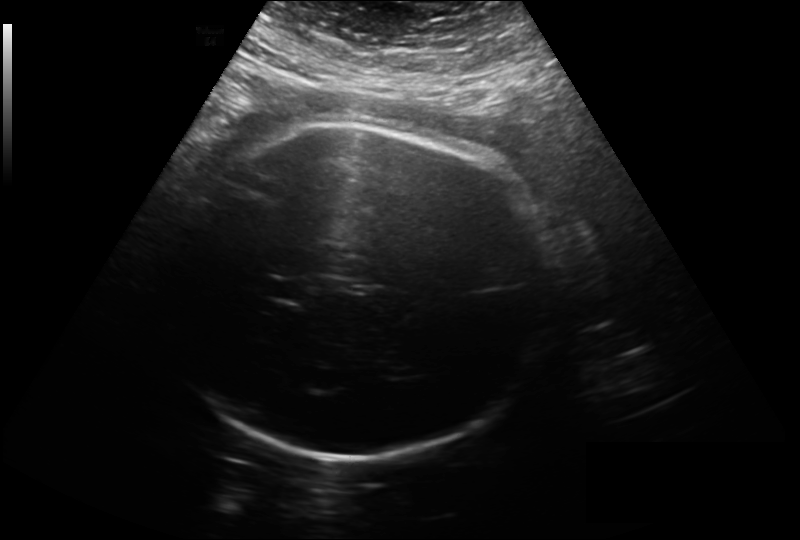
In this fetal head ultrasound, give bounding boxes for the head outline, cavum septum pellucidum (CSP), and lateral ventricle (LV), where visible. Image width: 208.8 mm.

Head: [167,123,546,460]
CSP: [262,274,308,305]